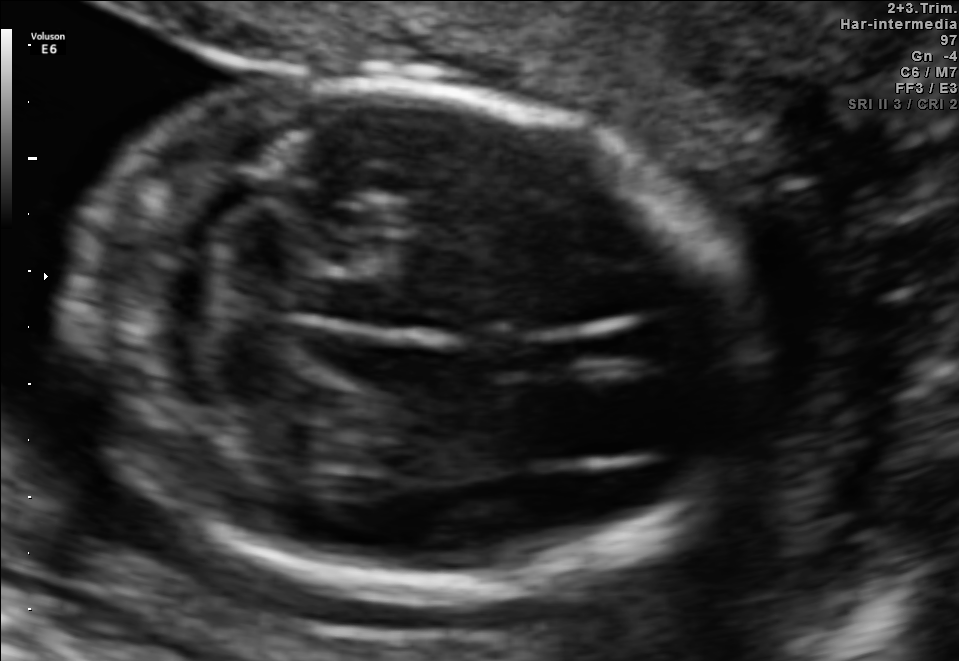
Fetal brain, trans-cerebellum plane. Where is the fetal head?

Head bounding box: [69,84,750,585]